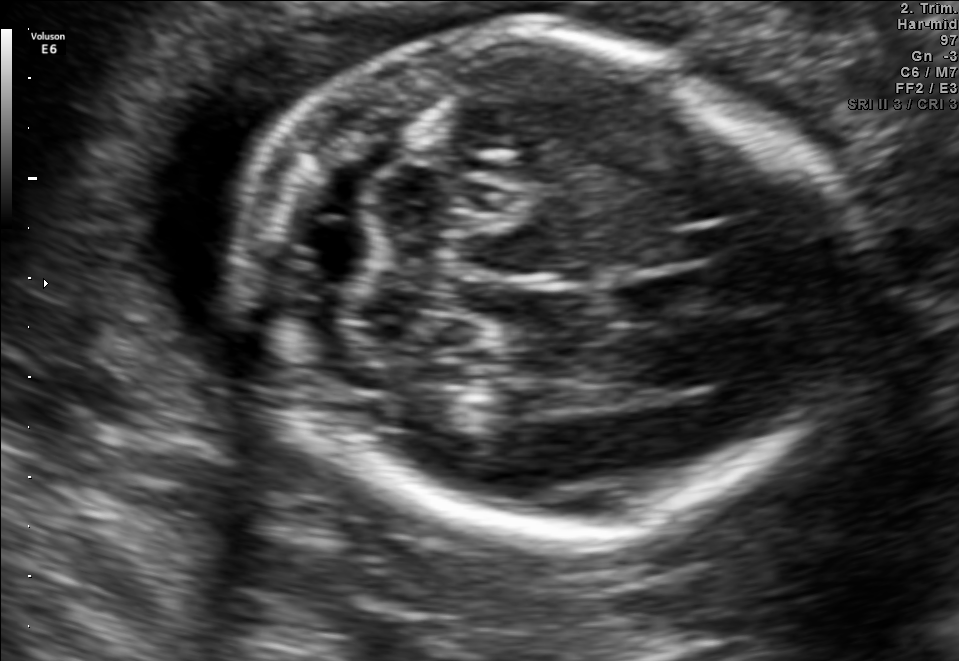
Fetal brain, trans-cerebellum plane. Locate the fetal head.

Head: [241,31,834,536]